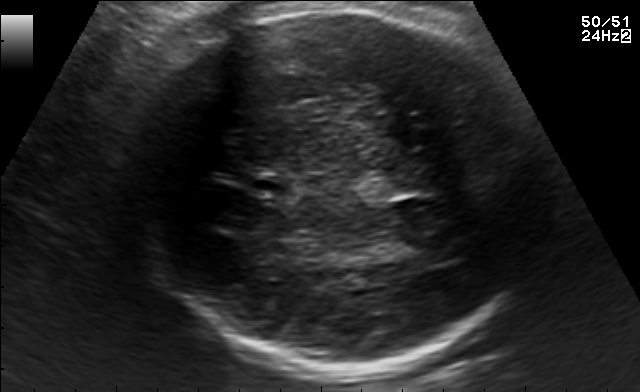
Fetal brain, trans-thalamic plane. Locate the fetal head and, if visible, the cavum septum pellucidum (CSP) and lateral ventricle (LV). Give bounding boxes as [x1,y1,x2,y2].

Head: [132,8,537,372]
CSP: [251,175,290,195]